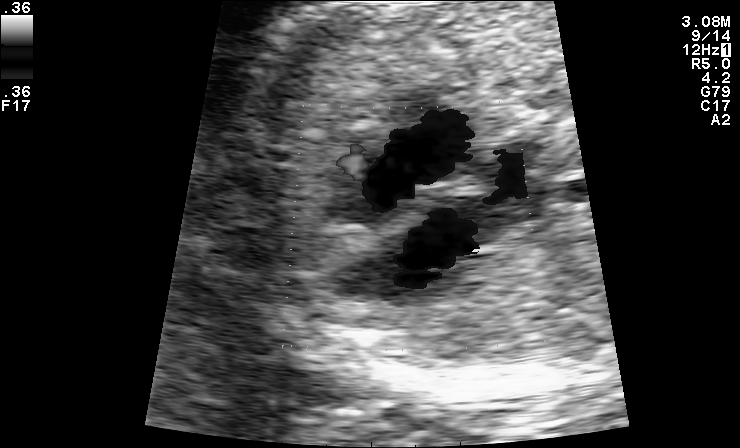
Identify the standard plane in this ultrasound image: fetal abdomen, fetal brain, fetal femur, fetal thorax, maternal cervix, or other. If it's fetal brain and one of the three standard brain planes (trans-thalamic, trans-cerebellum, trans-ventricular), name which.

Other